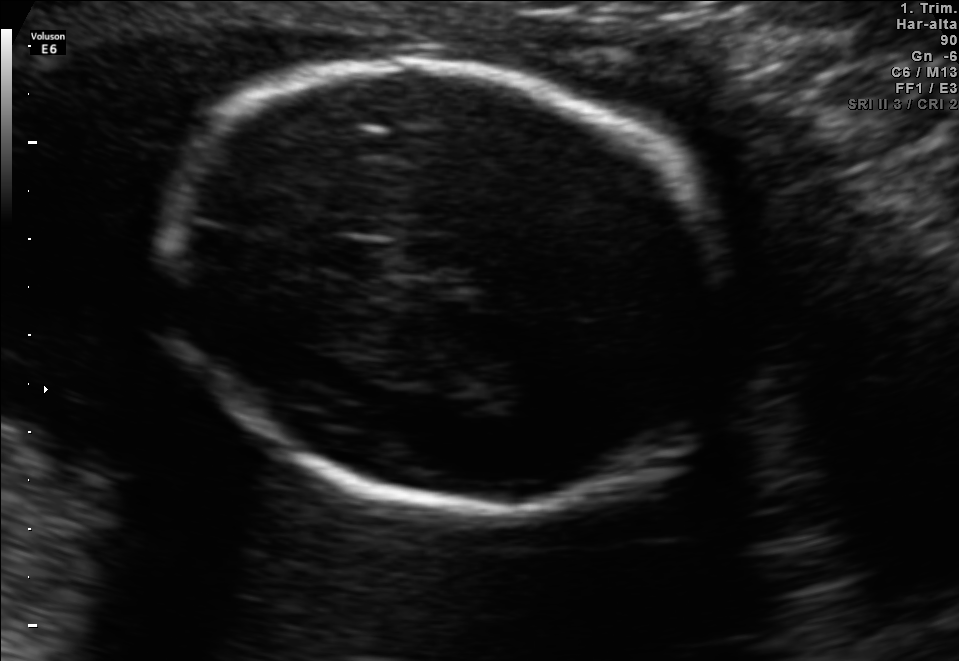
This is a 2D ultrasound frame. Does it show fetal abdomen, fetal brain, fetal femur, fetal thorax, maternal cervix, or other? If it's fetal brain and one of the three standard brain planes (trans-thalamic, trans-cerebellum, trans-ventricular), name which.

Fetal brain (trans-thalamic plane)